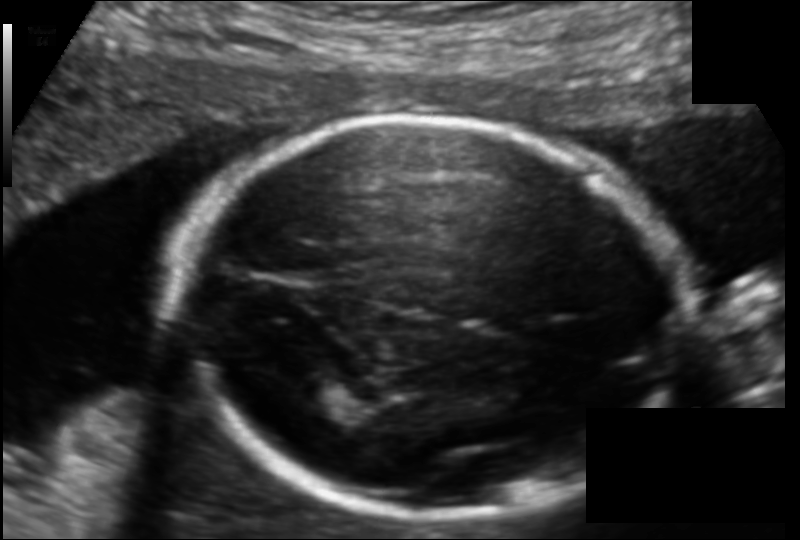
Fetal head ultrasound. Image width: 96.3 mm. Give [x1,y1,x2,y2] bounding boxes for each visible structure among: fetal head, CSP, LV.

Head: [176,119,686,517]